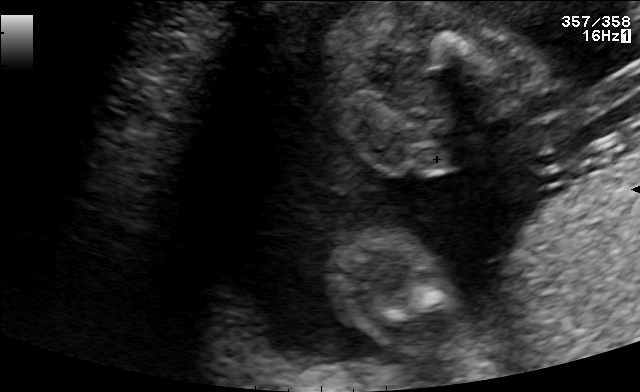
Which standard ultrasound plane is shown: fetal abdomen, fetal brain, fetal femur, fetal thorax, maternal cervix, or other? If it's fetal brain and one of the three standard brain planes (trans-thalamic, trans-cerebellum, trans-ventricular), name which.

Other